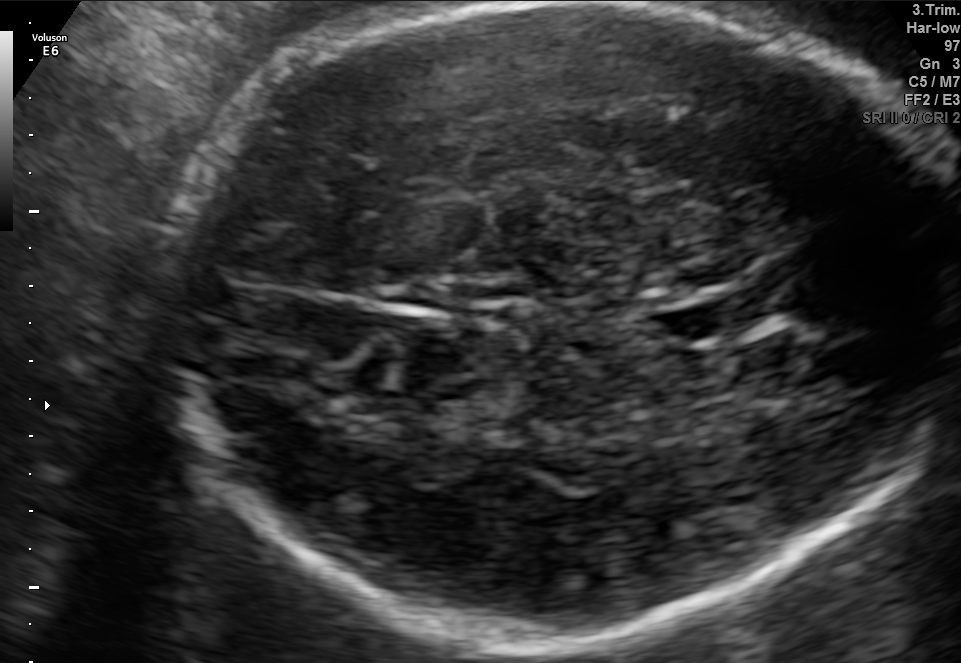
In this fetal brain, trans-thalamic plane, give bounding boxes for the head outline, cavum septum pellucidum (CSP), and lateral ventricle (LV), where visible.

Head: [169,3,952,650]
CSP: [663,296,746,343]